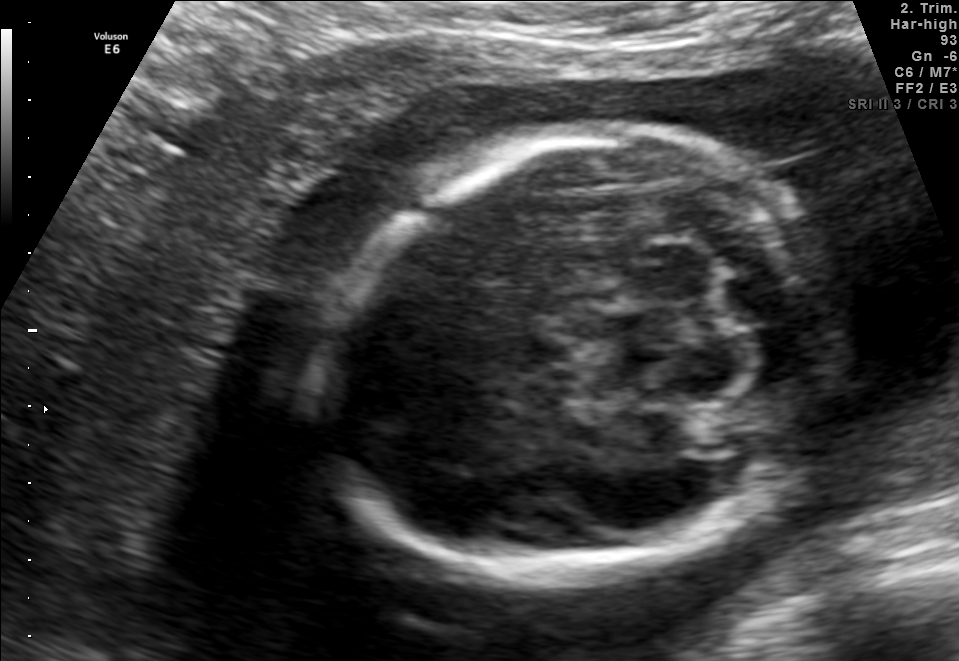
Fetal brain, trans-cerebellum plane. Where is the fetal head?

Head bounding box: [323,127,826,582]